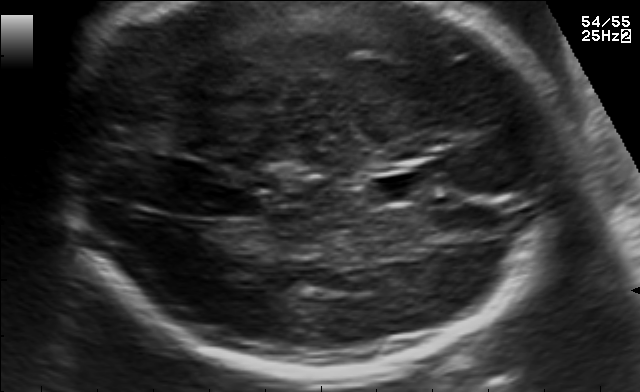
Identify the standard plane in this ultrasound image: fetal abdomen, fetal brain, fetal femur, fetal thorax, maternal cervix, or other. If it's fetal brain and one of the three standard brain planes (trans-thalamic, trans-cerebellum, trans-ventricular), name which.

Fetal brain (trans-thalamic plane)